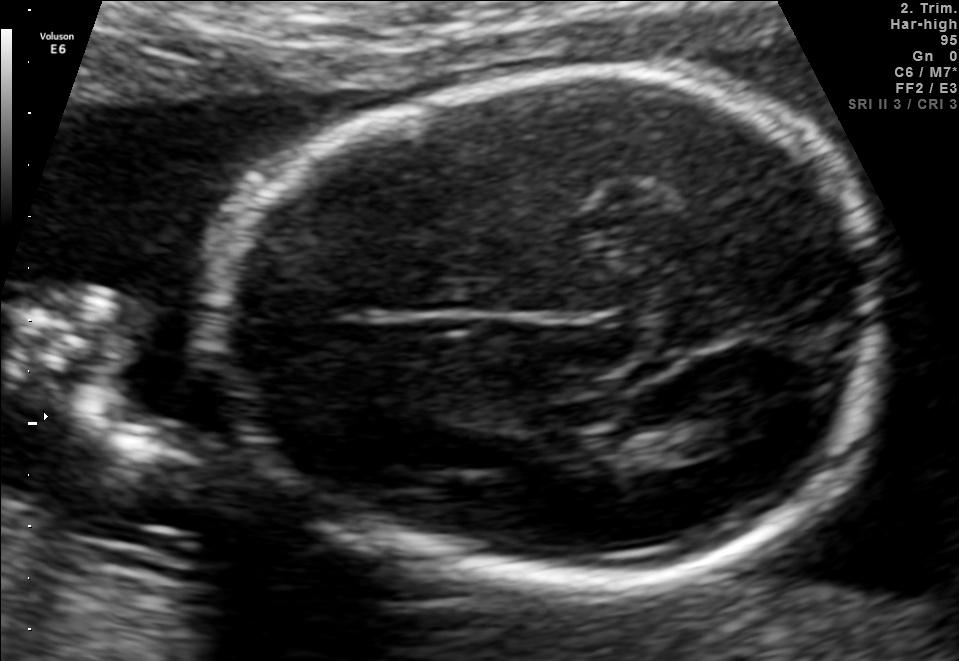
Fetal brain, trans-thalamic plane. Locate the fetal head.

Head: [215,73,890,588]